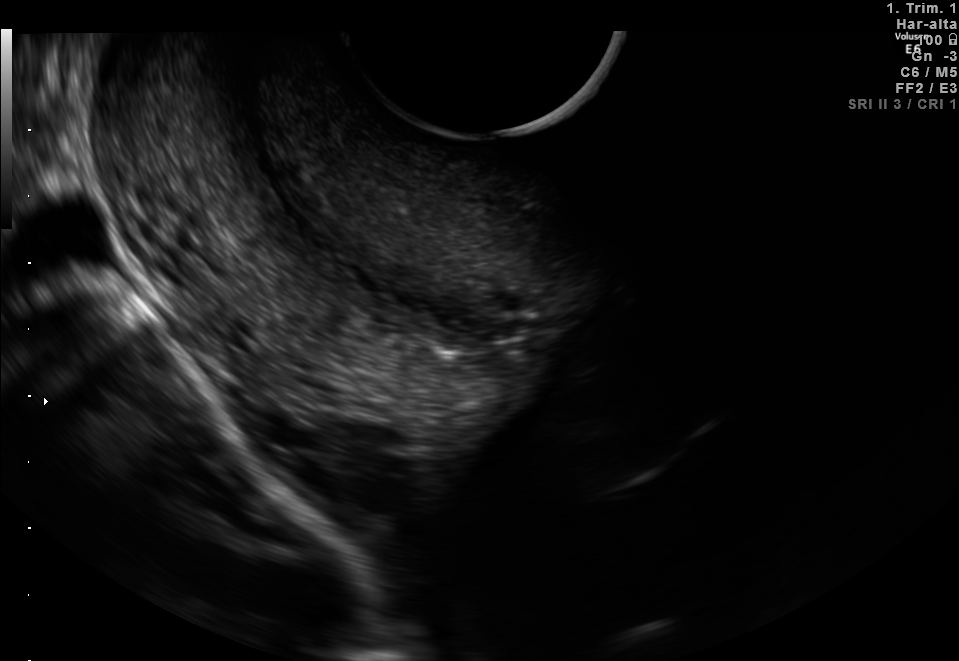
Classify this ultrasound image as one of these — fetal abdomen, fetal brain, fetal femur, fetal thorax, maternal cervix, or other. If it's fetal brain and one of the three standard brain planes (trans-thalamic, trans-cerebellum, trans-ventricular), name which.

Maternal cervix